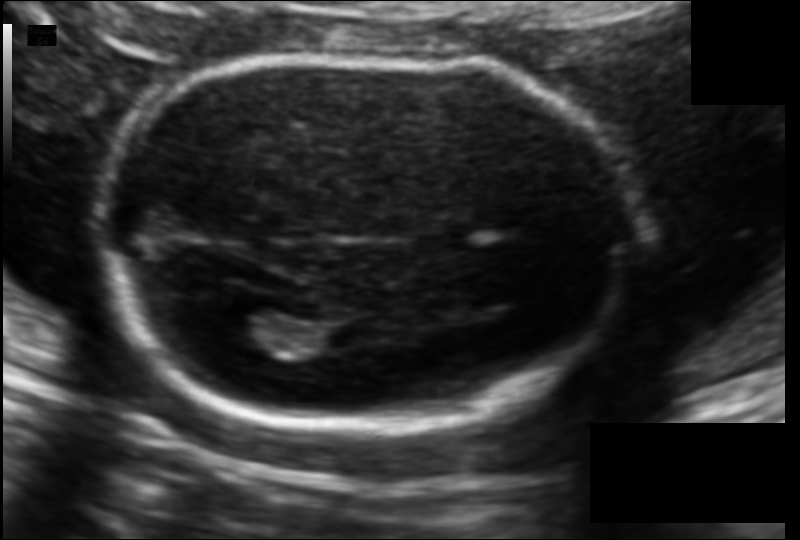
Fetal head ultrasound. Image width: 90.5 mm. Give [x1,y1,x2,y2] bounding boxes for each visible structure among: fetal head, CSP, LV.

Head: [95,57,642,429]
Lateral ventricle: [210,299,294,359]